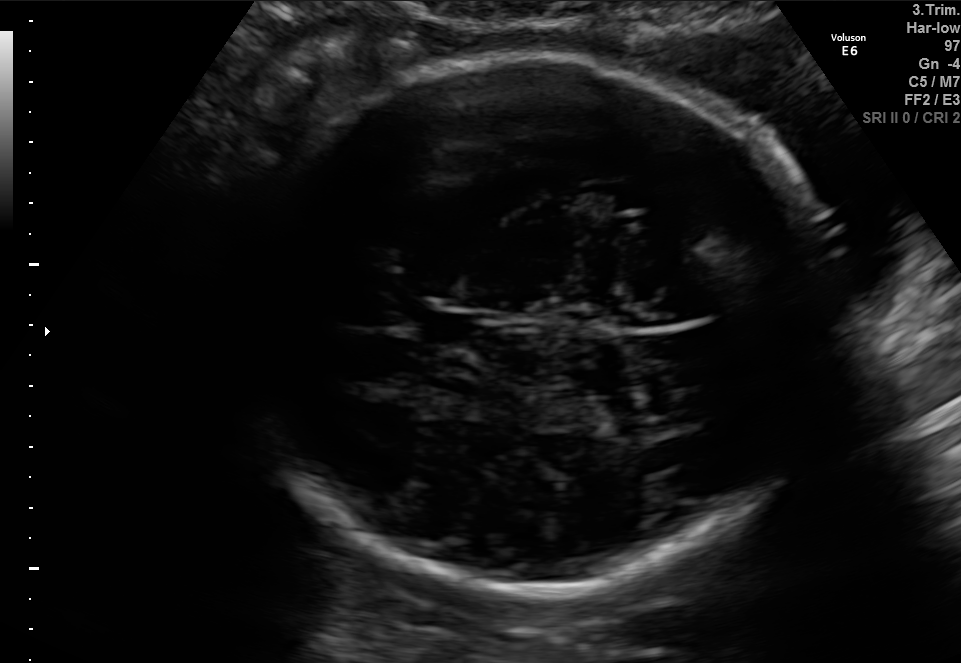
Fetal brain, trans-thalamic plane. Locate the fetal head and, if visible, the cavum septum pellucidum (CSP) and lateral ventricle (LV). Give bounding boxes as [x1,y1,x2,y2].

Head: [223,60,828,591]
CSP: [422,314,475,344]